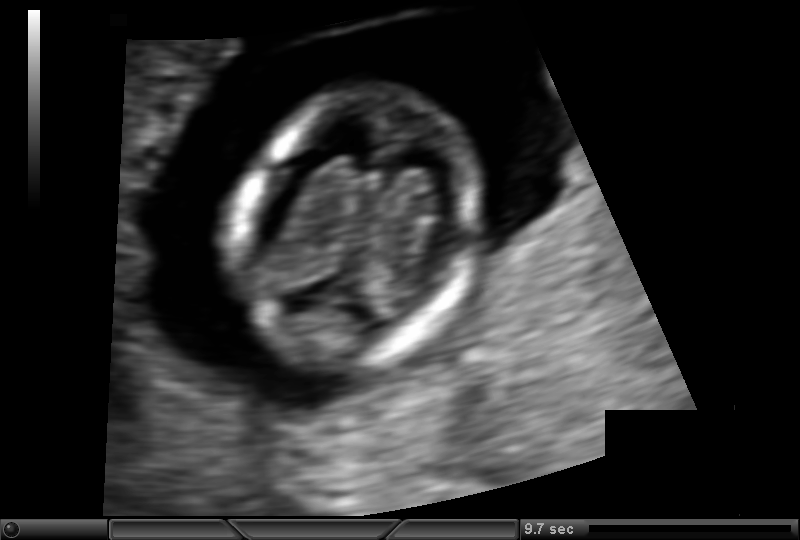
Fetal head ultrasound. Image width: 73.8 mm. Give [x1,y1,x2,y2] bounding boxes for each visible structure among: fetal head, CSP, LV.

Head: [229,84,489,376]